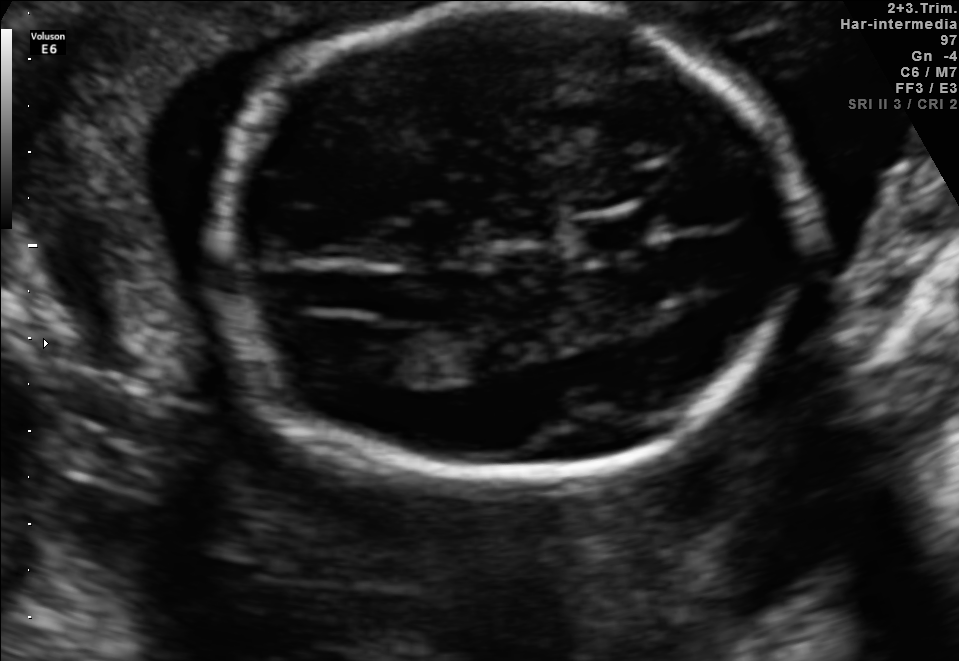
In this fetal brain, trans-ventricular plane, give bounding boxes for the head outline, cavum septum pellucidum (CSP), and lateral ventricle (LV), where visible.

Head: [196,2,831,497]
CSP: [557,196,674,270]
Lateral ventricle: [334,328,420,379]